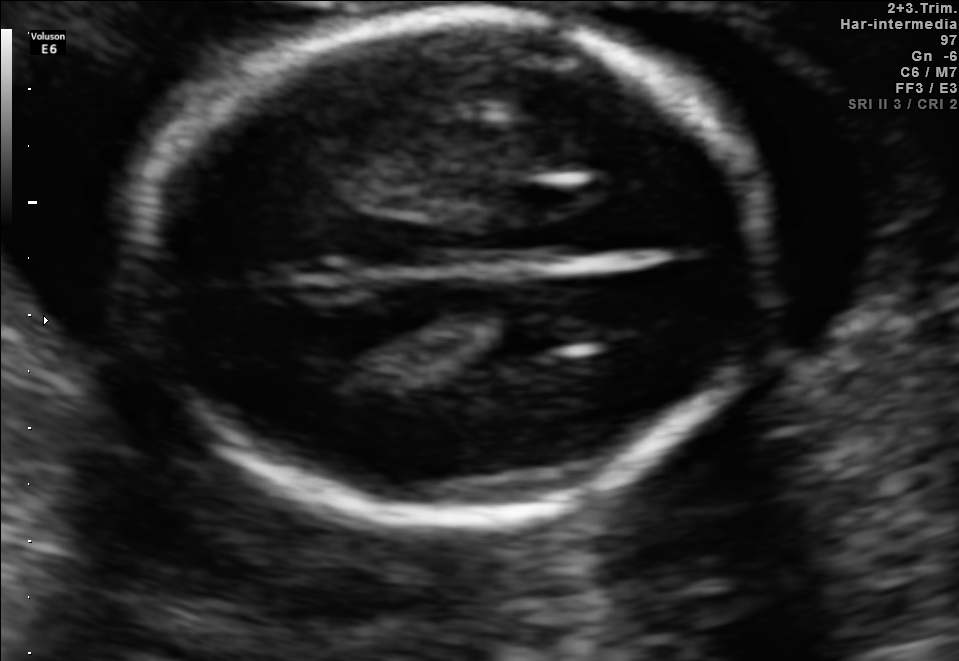
In this fetal brain, trans-thalamic plane, give the bounding box of the fetal head.

[125,17,768,518]